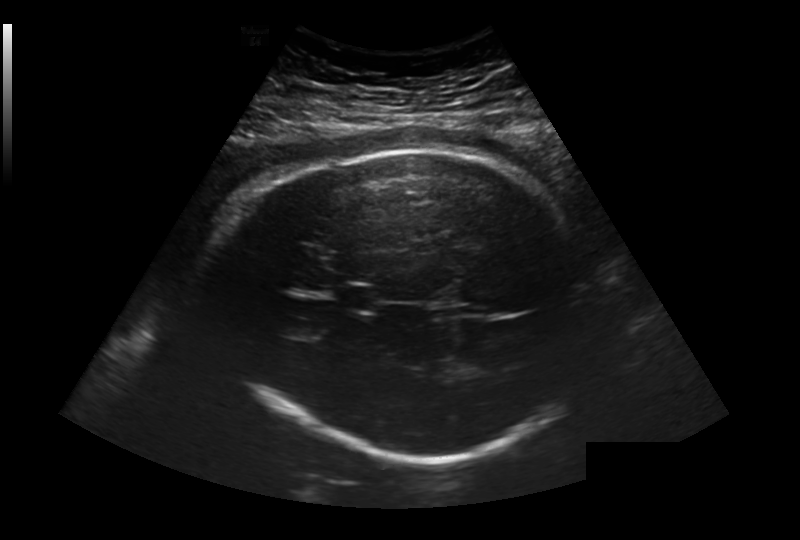
Estimate the fetal head circumference from this 2D ultrasound.

Head circumference: 316.5 mm (image width 224.9 mm).